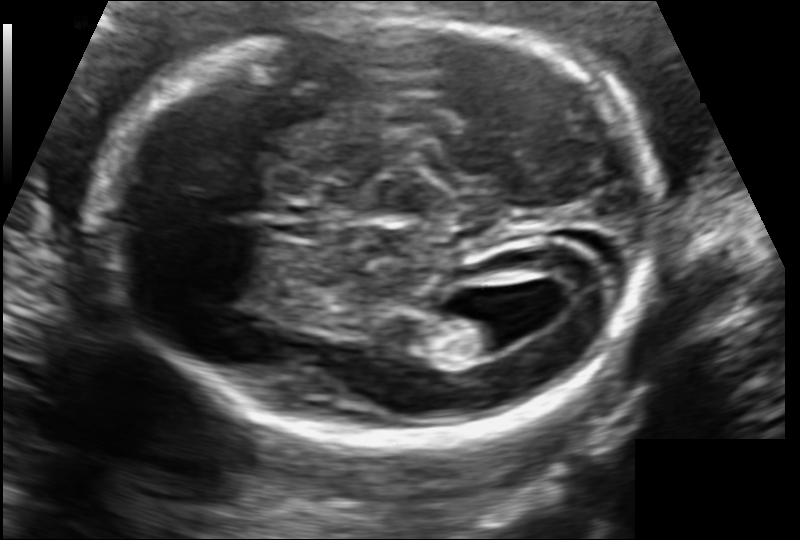
From this fetal ultrasound, estimate the head circumference (image width 87.0 mm).

Head circumference: 172.9 mm.